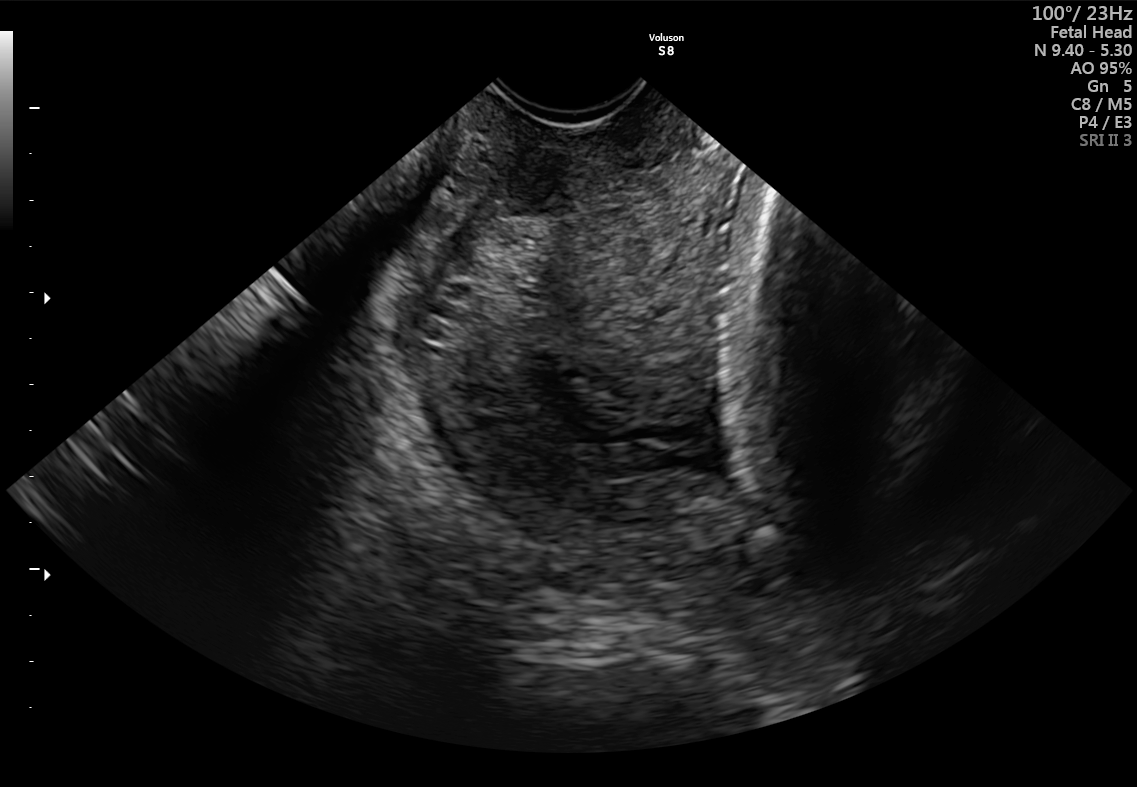
Which standard ultrasound plane is shown: fetal abdomen, fetal brain, fetal femur, fetal thorax, maternal cervix, or other? If it's fetal brain and one of the three standard brain planes (trans-thalamic, trans-cerebellum, trans-ventricular), name which.

Maternal cervix